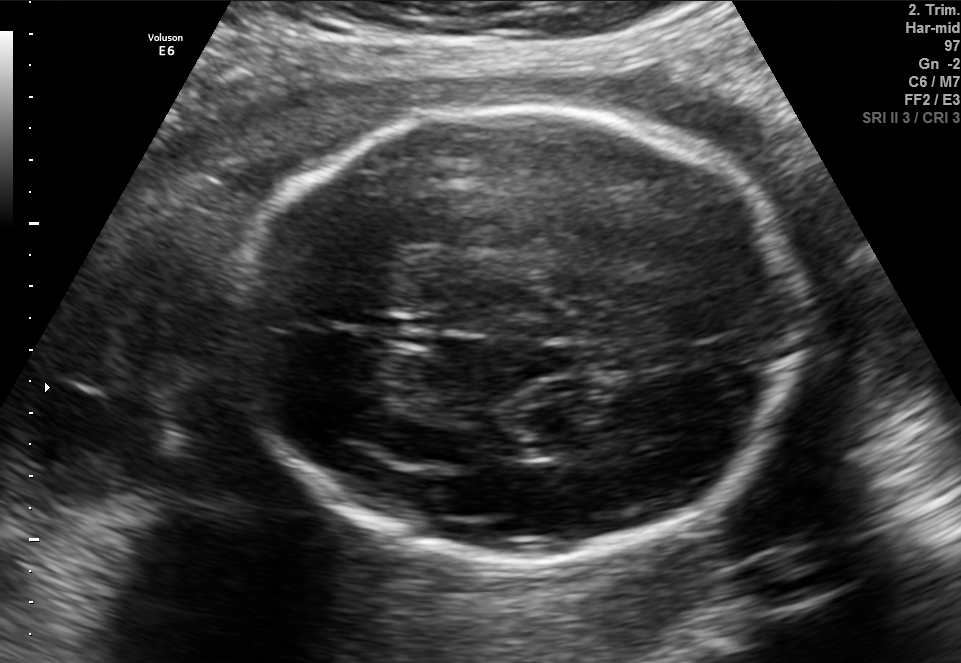
Fetal brain, trans-thalamic plane. Locate the fetal head and, if visible, the cavum septum pellucidum (CSP) and lateral ventricle (LV). Give bounding boxes as [x1,y1,x2,y2].

Head: [220,107,799,558]